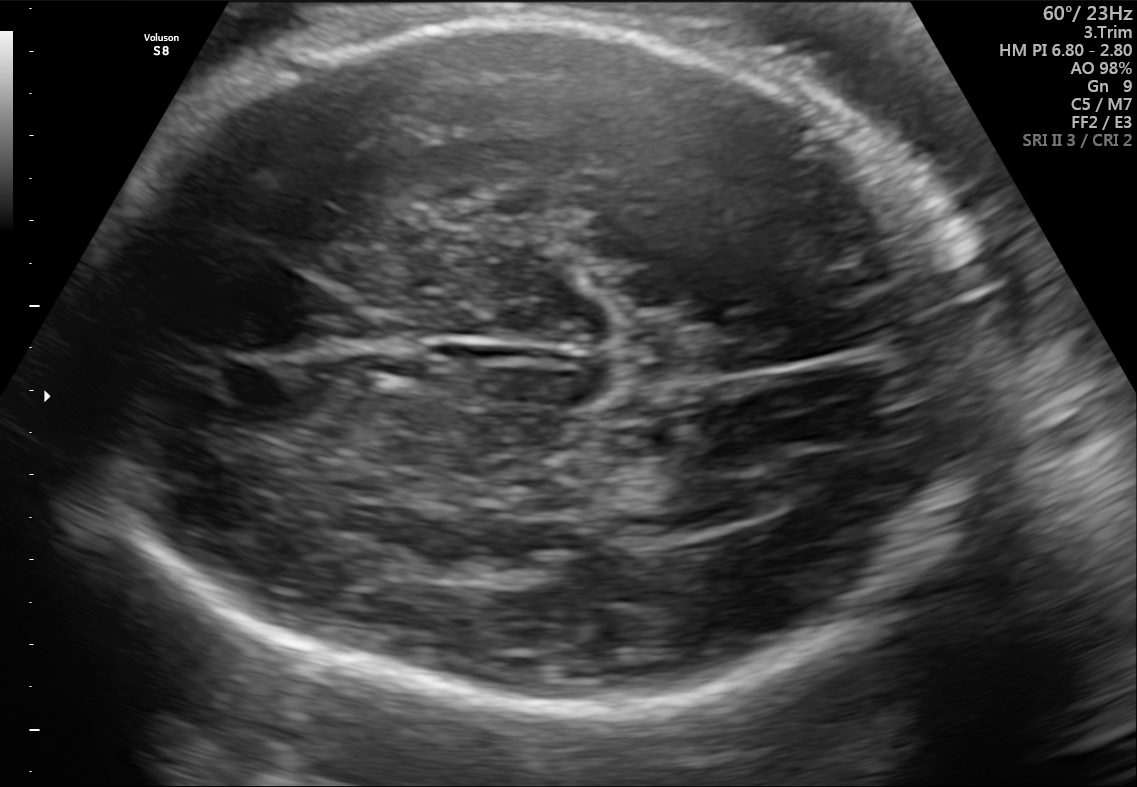
Fetal brain, trans-thalamic plane. Give [x1,y1,x2,y2] bounding boxes for each visible structure among: fetal head, CSP, LV.

Head: [87,23,977,712]